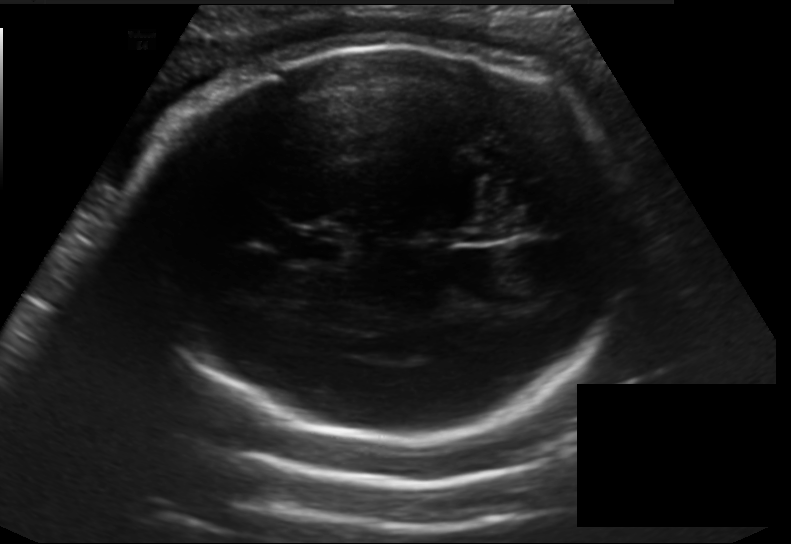
Estimate the fetal head circumference from this 2D ultrasound.

Head circumference: 292.4 mm (image width 156.8 mm).